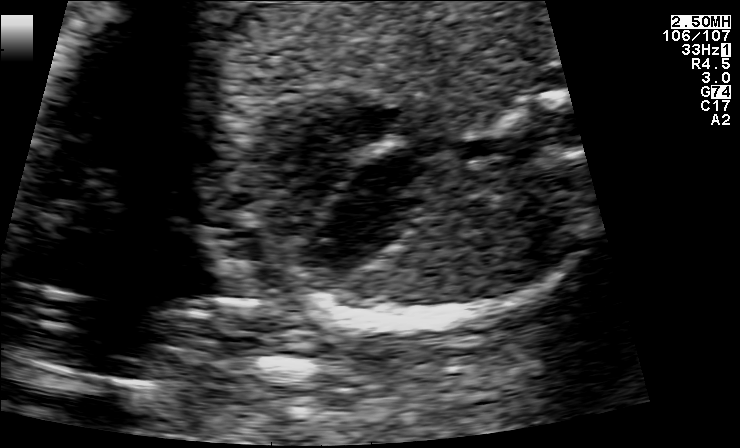
Classify this ultrasound image as one of these — fetal abdomen, fetal brain, fetal femur, fetal thorax, maternal cervix, or other. If it's fetal brain and one of the three standard brain planes (trans-thalamic, trans-cerebellum, trans-ventricular), name which.

Fetal thorax